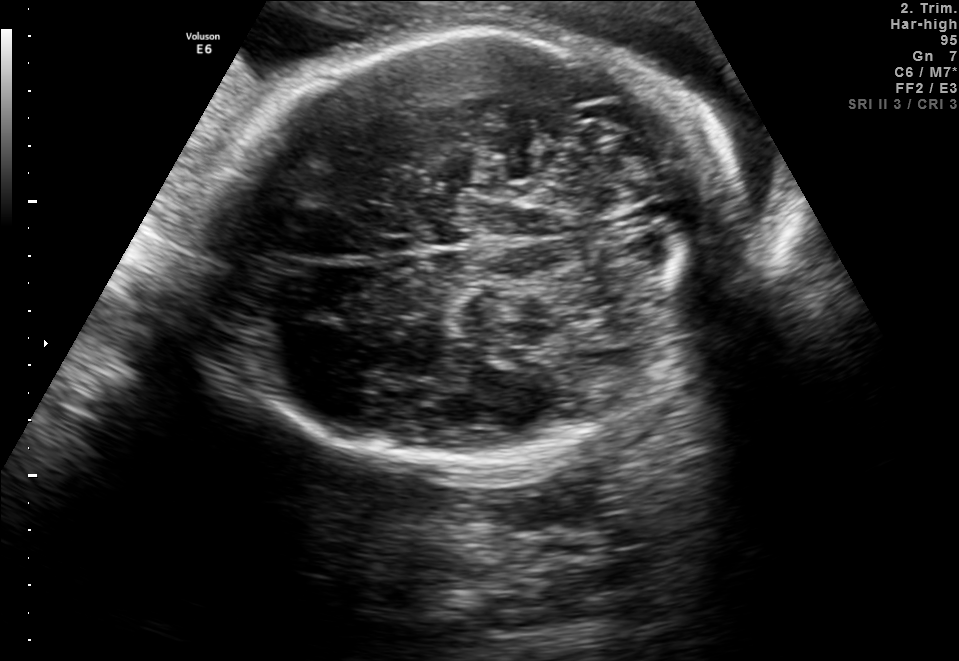
Which standard ultrasound plane is shown: fetal abdomen, fetal brain, fetal femur, fetal thorax, maternal cervix, or other? If it's fetal brain and one of the three standard brain planes (trans-thalamic, trans-cerebellum, trans-ventricular), name which.

Fetal brain (trans-cerebellum plane)